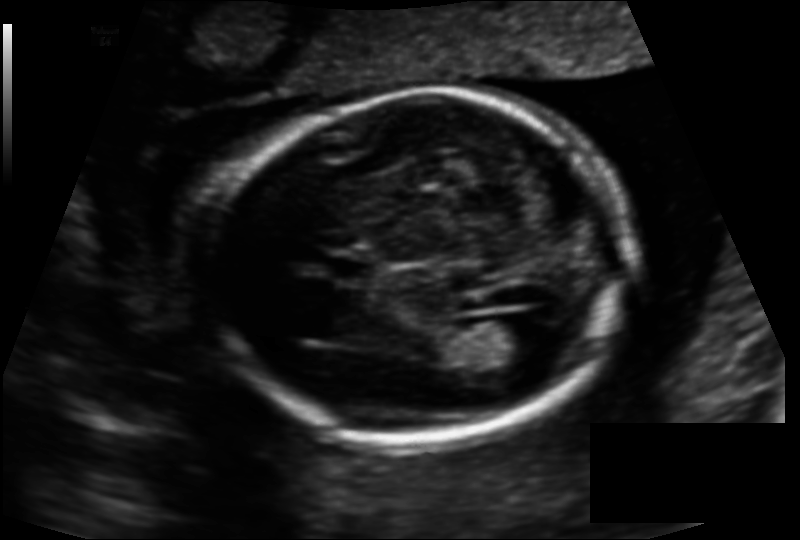
Fetal head ultrasound. Image width: 107.3 mm. Locate the cavum septum pellucidum.

CSP: [329,257,374,282]